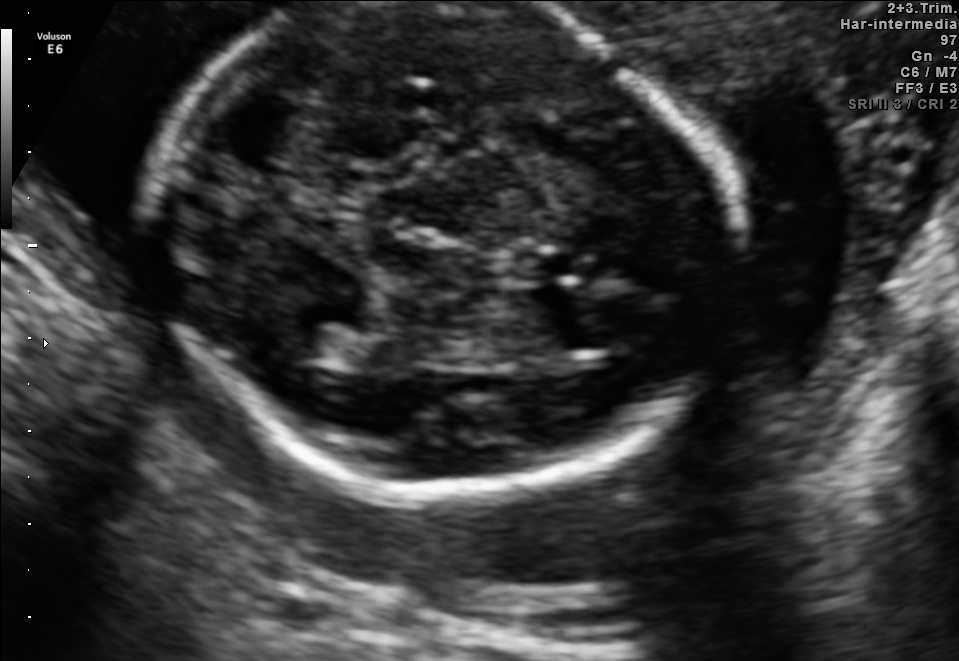
This is a 2D ultrasound frame. Does it show fetal abdomen, fetal brain, fetal femur, fetal thorax, maternal cervix, or other? If it's fetal brain and one of the three standard brain planes (trans-thalamic, trans-cerebellum, trans-ventricular), name which.

Fetal brain (trans-thalamic plane)